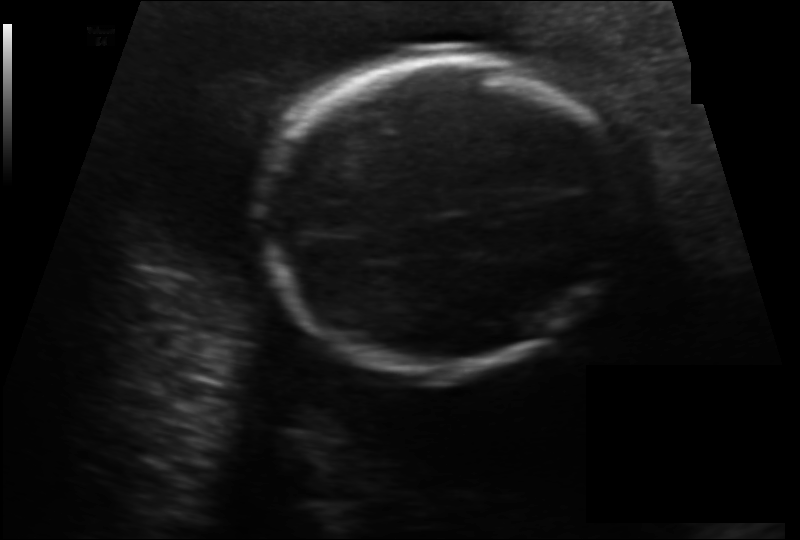
Fetal head ultrasound. Image width: 124.9 mm. Give [x1,y1,x2,y2] bounding boxes for each visible structure among: fetal head, CSP, LV.

Head: [259,58,626,369]